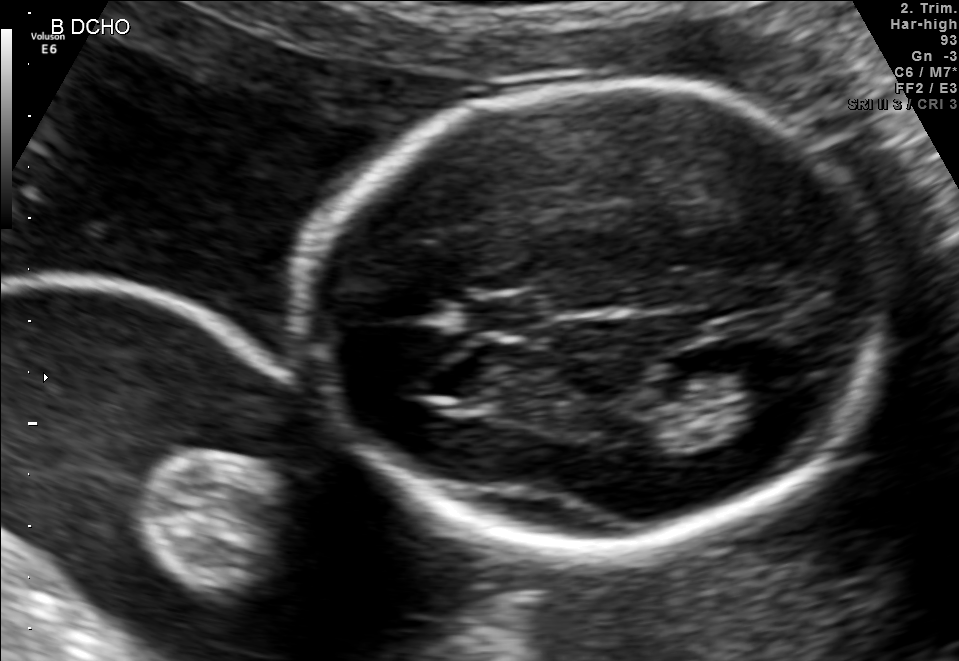
Fetal brain, trans-thalamic plane. Locate the fetal head.

Head: [305,81,870,548]